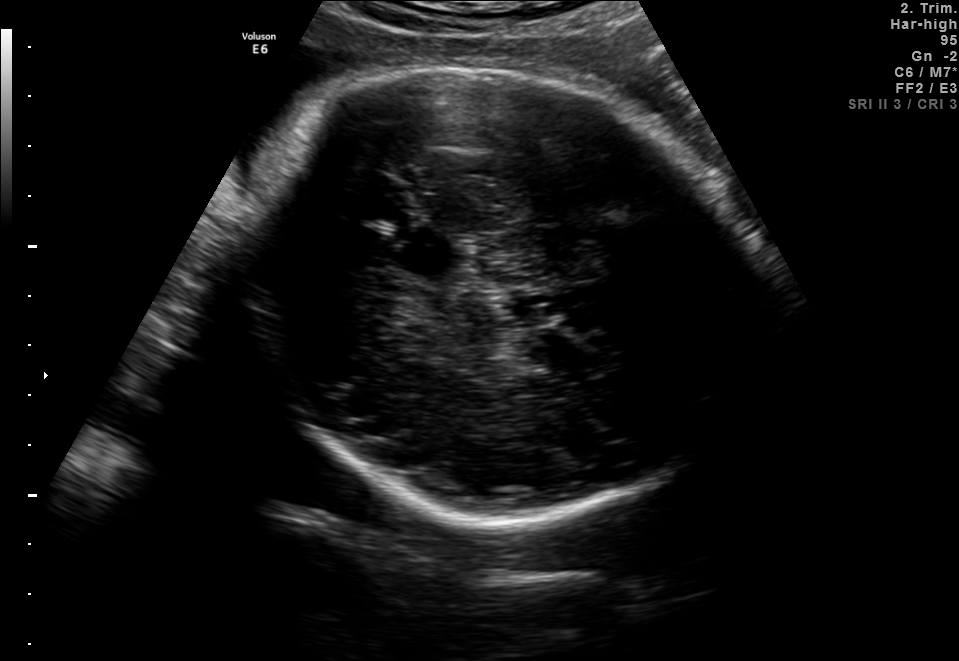
In this fetal brain, trans-thalamic plane, give the bounding box of the fetal head.

[227,65,764,522]